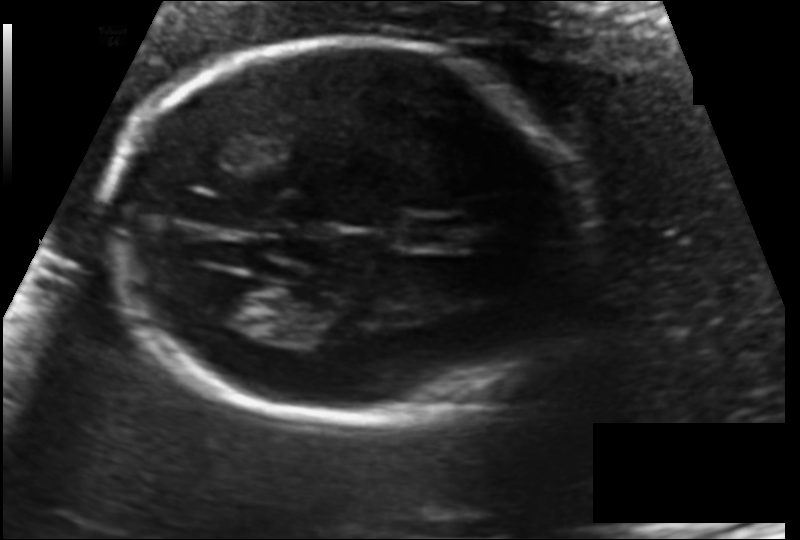
Fetal head ultrasound. Image width: 97.9 mm. Where is the fetal head?

Head bounding box: [109,39,577,421]